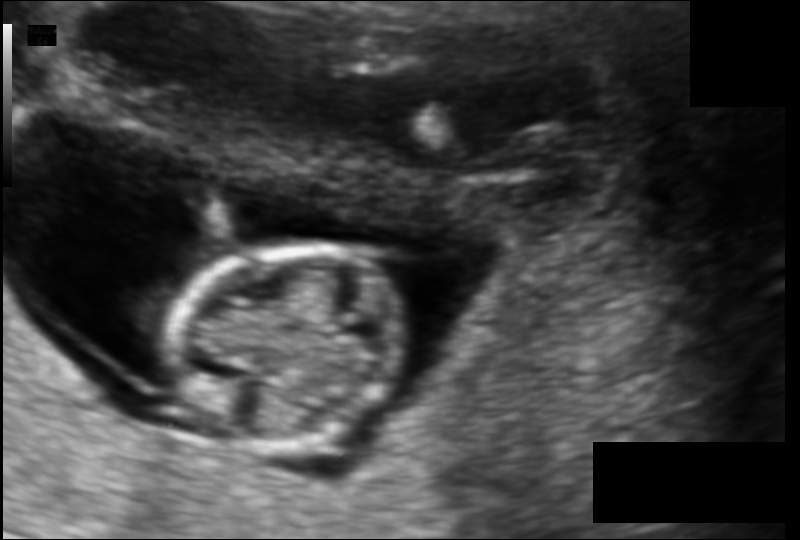
Fetal head ultrasound. Image width: 83.9 mm. Give [x1,y1,x2,y2] bounding boxes for each visible structure among: fetal head, CSP, LV.

Head: [165,244,405,443]